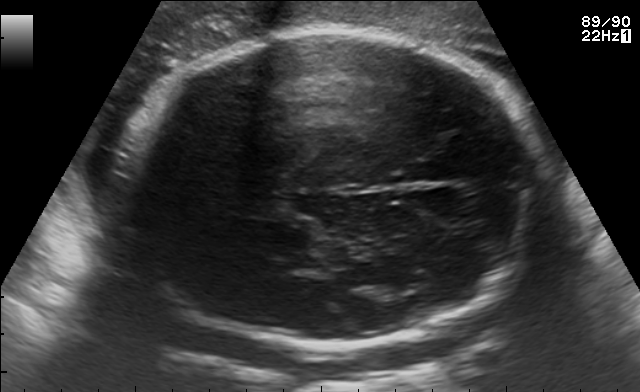
Fetal brain, trans-thalamic plane. Locate the fetal head and, if visible, the cavum septum pellucidum (CSP) and lateral ventricle (LV). Give bounding boxes as [x1,y1,x2,y2].

Head: [113,32,533,343]